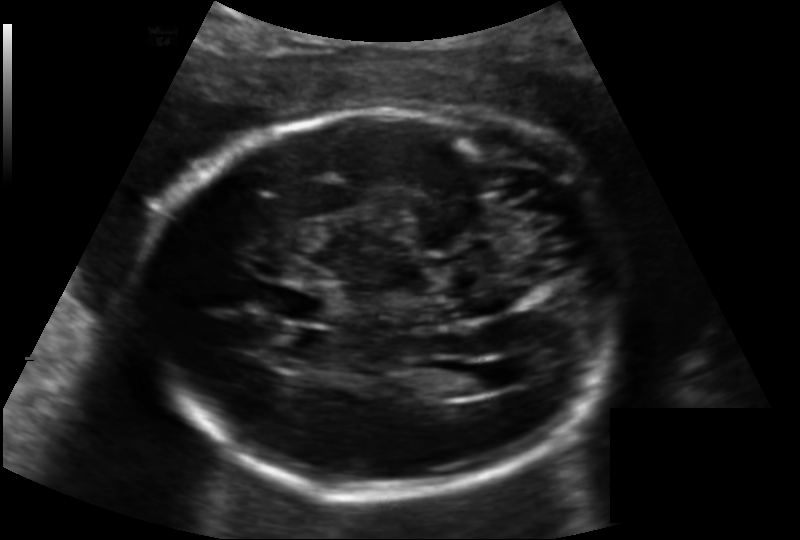
What is the fetal head circumference? Image width is 126.5 mm.

225.4 mm